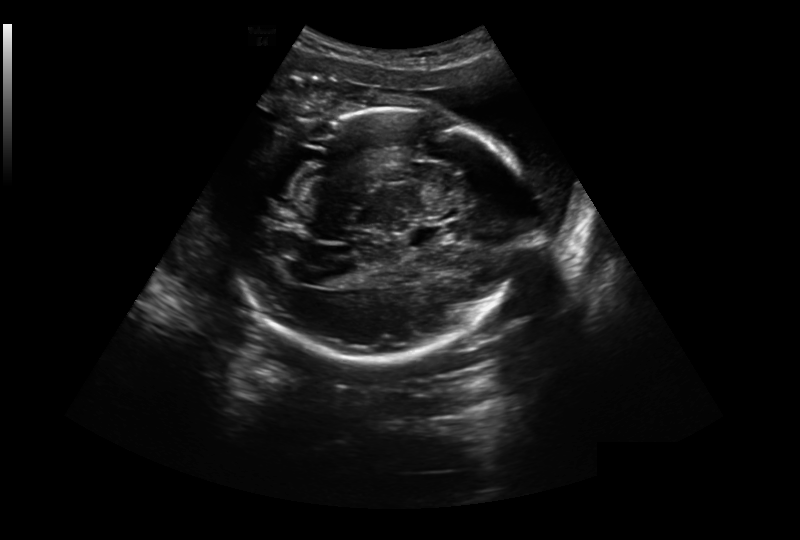
In this fetal head ultrasound, give the bounding box of the fetal head. Image width: 243.0 mm.

[236,108,529,364]